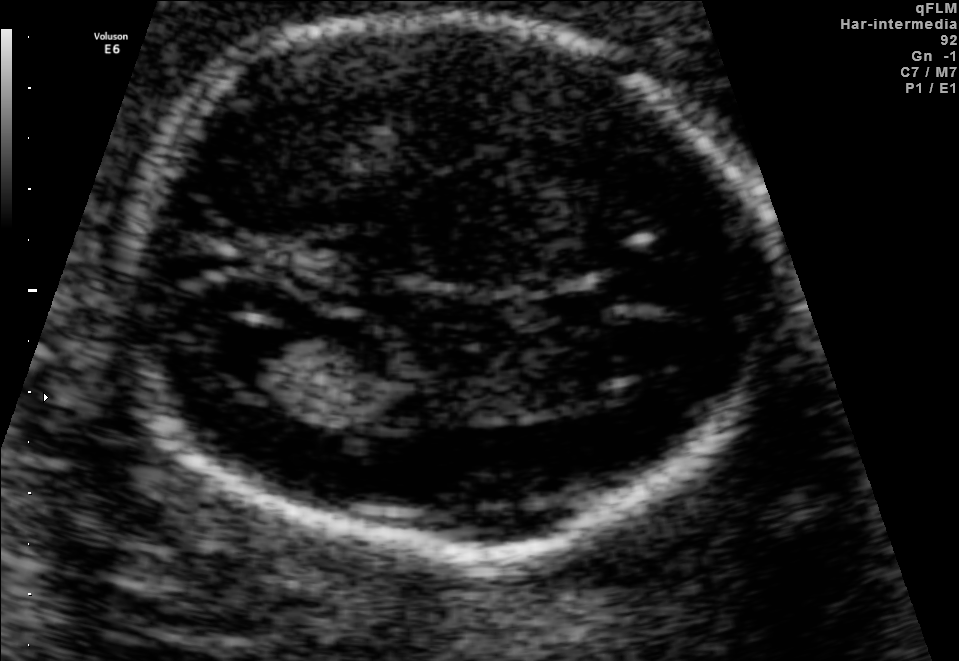
Fetal brain, trans-ventricular plane. Where is the lateral ventricle?

Lateral ventricle bounding box: [190,307,298,392]